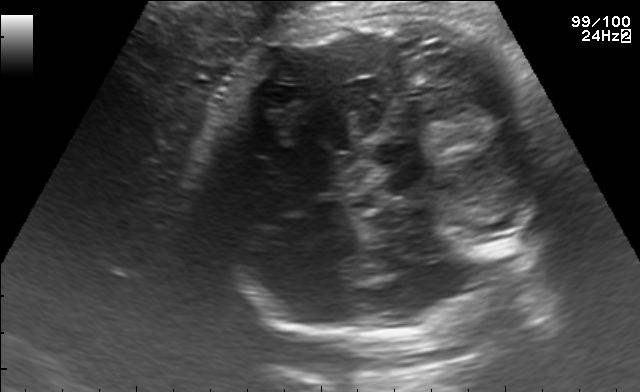
This is a 2D ultrasound frame. Does it show fetal abdomen, fetal brain, fetal femur, fetal thorax, maternal cervix, or other? If it's fetal brain and one of the three standard brain planes (trans-thalamic, trans-cerebellum, trans-ventricular), name which.

Fetal brain (trans-cerebellum plane)